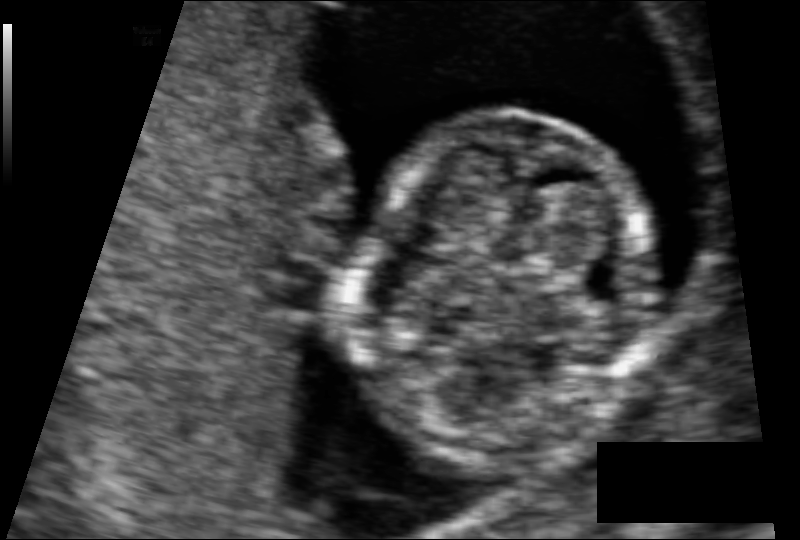
Estimate the fetal head circumference from this 2D ultrasound. Image width: 58.9 mm.

Head circumference: 79.0 mm.